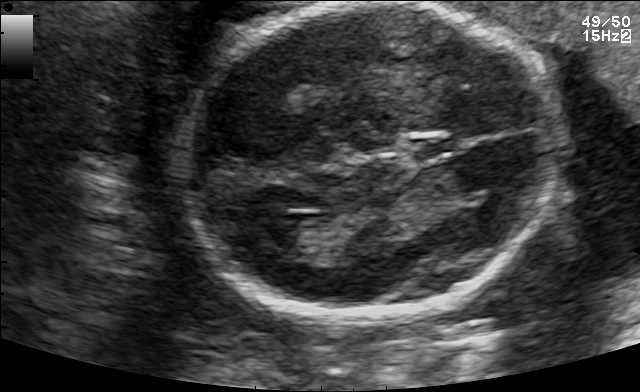
Fetal brain, trans-ventricular plane. Where is the fetal head?

Head bounding box: [168,1,566,329]